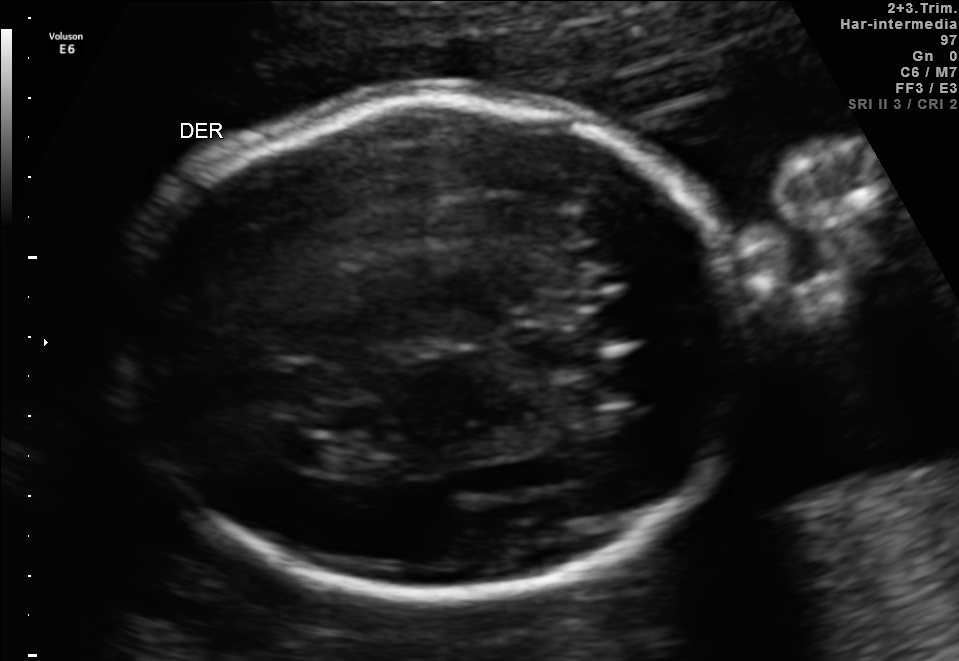
Fetal brain, trans-ventricular plane. Give [x1,y1,x2,y2] bounding boxes for each visible structure among: fetal head, CSP, LV.

Head: [105,86,770,603]